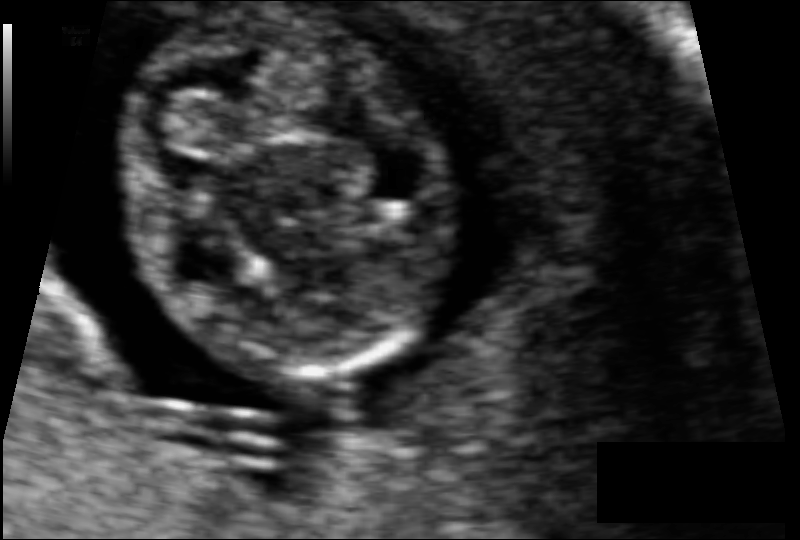
In this fetal head ultrasound, give bounding boxes for the head outline, cavum septum pellucidum (CSP), and lateral ventricle (LV), where visible. Image width: 49.6 mm.

Head: [118,5,450,382]